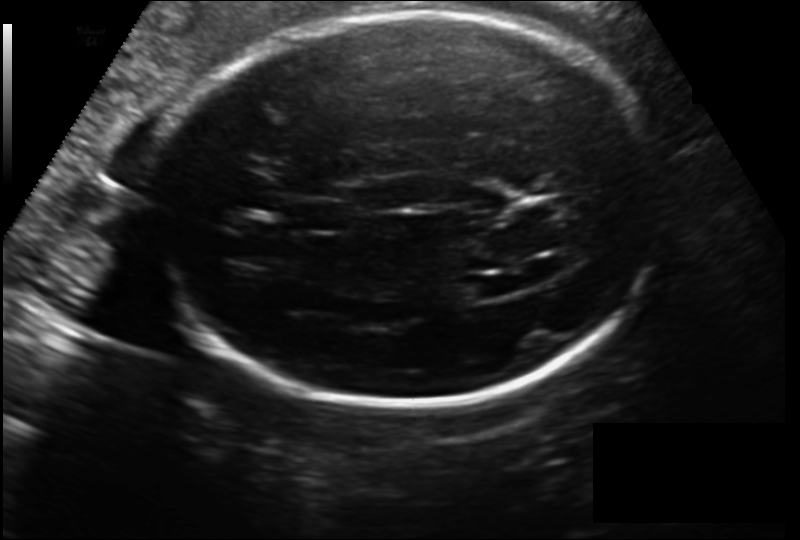
In this fetal head ultrasound, give the bounding box of the fetal head. Image width: 149.1 mm.

[148,14,662,405]